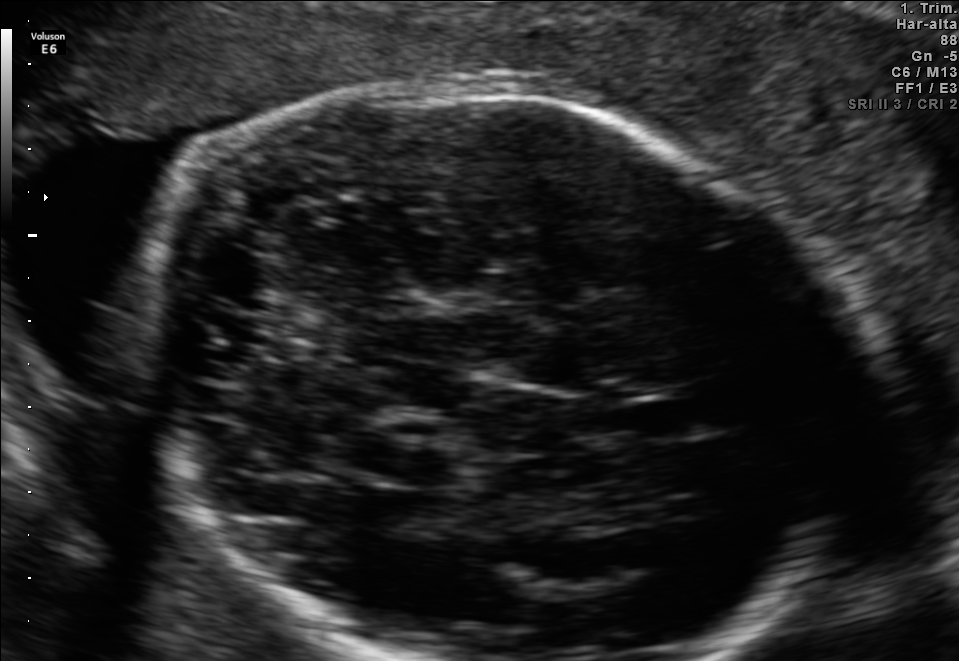
Fetal brain, trans-thalamic plane. Where is the fetal head?

Head bounding box: [131,72,838,657]